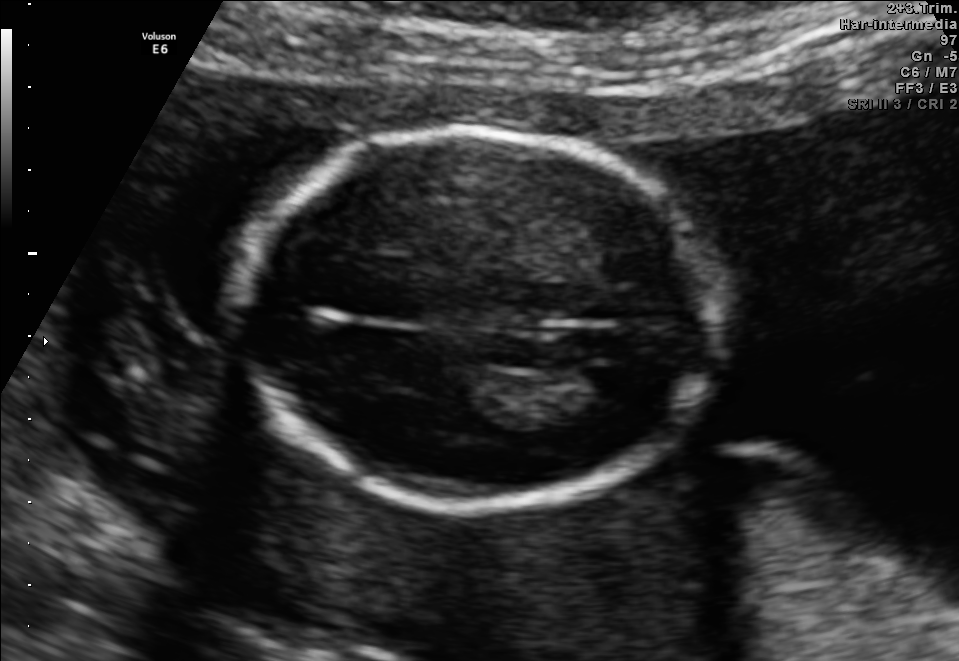
In this fetal brain, trans-ventricular plane, give bounding boxes for the head outline, cavum septum pellucidum (CSP), and lateral ventricle (LV), where visible.

Head: [226,122,737,515]
Lateral ventricle: [579,363,636,402]